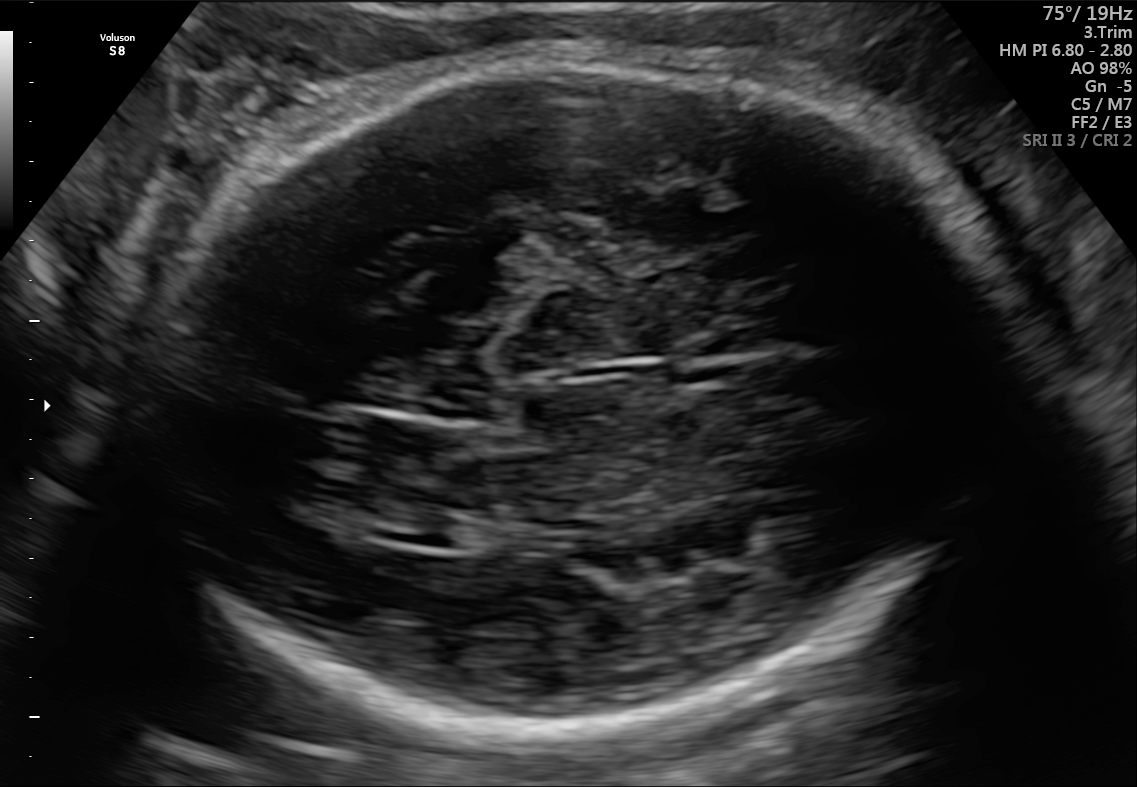
In this fetal brain, trans-thalamic plane, give bounding boxes for the head outline, cavum septum pellucidum (CSP), and lateral ventricle (LV), where visible.

Head: [142,58,1018,731]
Lateral ventricle: [379,513,458,553]